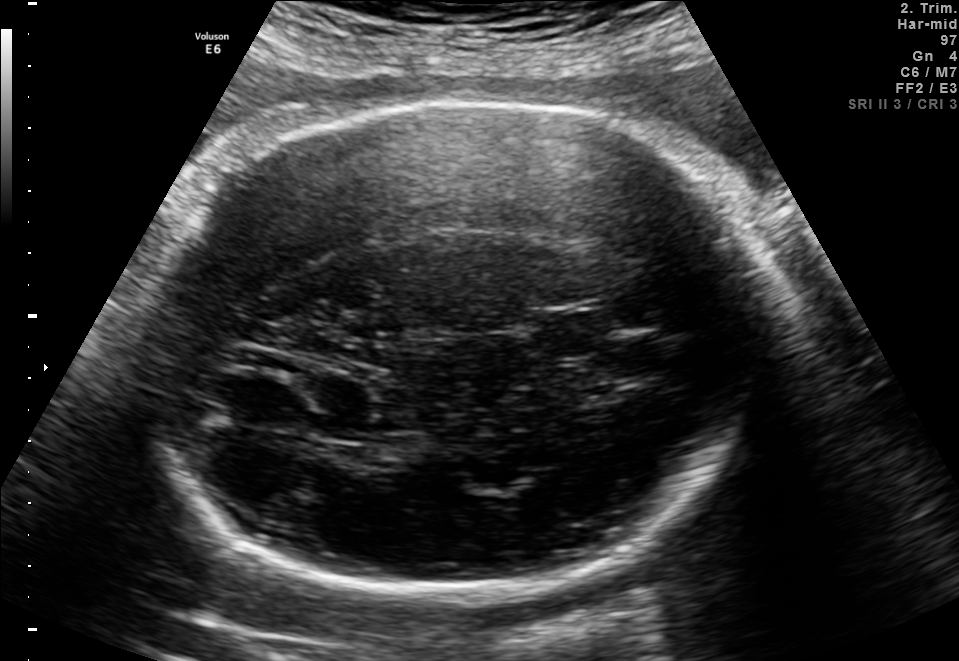
Identify the standard plane in this ultrasound image: fetal abdomen, fetal brain, fetal femur, fetal thorax, maternal cervix, or other. If it's fetal brain and one of the three standard brain planes (trans-thalamic, trans-cerebellum, trans-ventricular), name which.

Fetal brain (trans-thalamic plane)